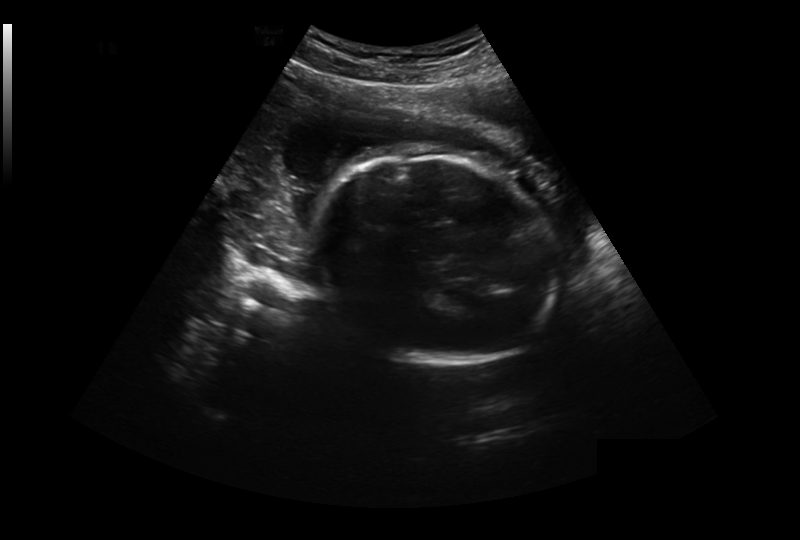
In this fetal head ultrasound, give bounding boxes for the head outline, cavum septum pellucidum (CSP), and lateral ventricle (LV), where visible. Image width: 261.2 mm.

Head: [306,155,559,364]